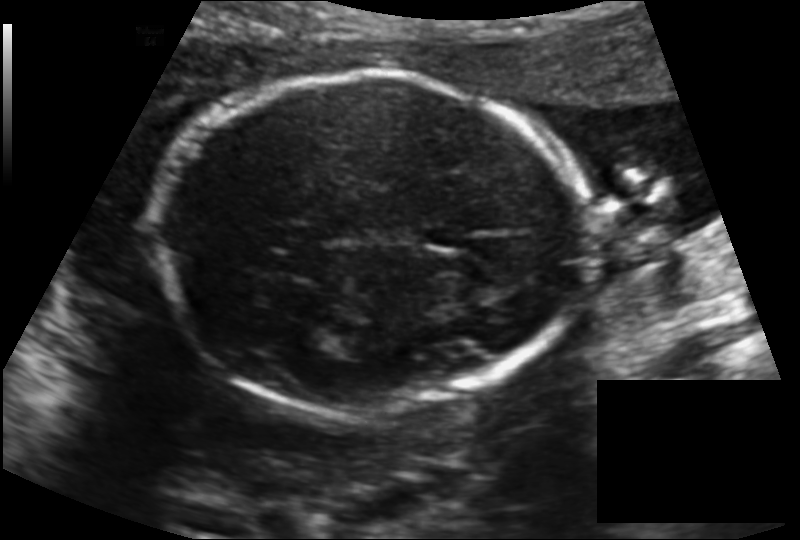
Fetal head ultrasound. Image width: 116.2 mm. Where is the cavum septum pellucidum?

CSP bounding box: [422,222,469,251]